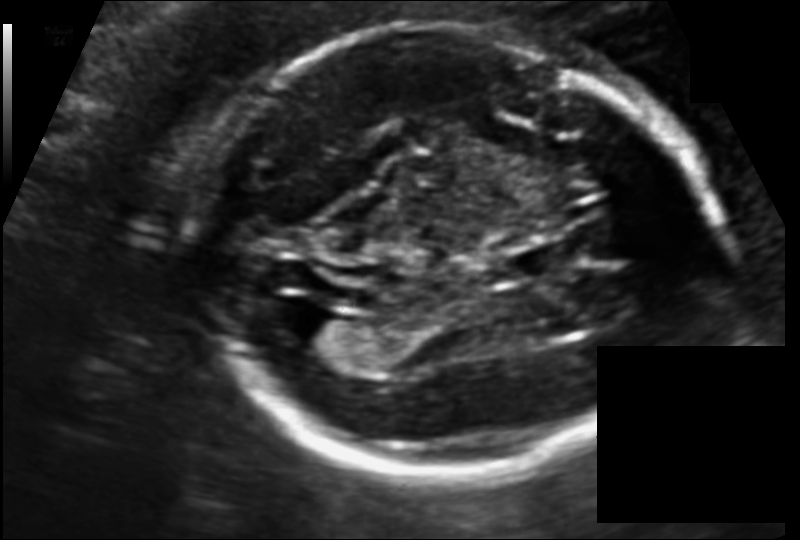
Fetal head ultrasound. Image width: 94.5 mm. Locate the lateral ventricle.

Lateral ventricle: [284,302,357,362]